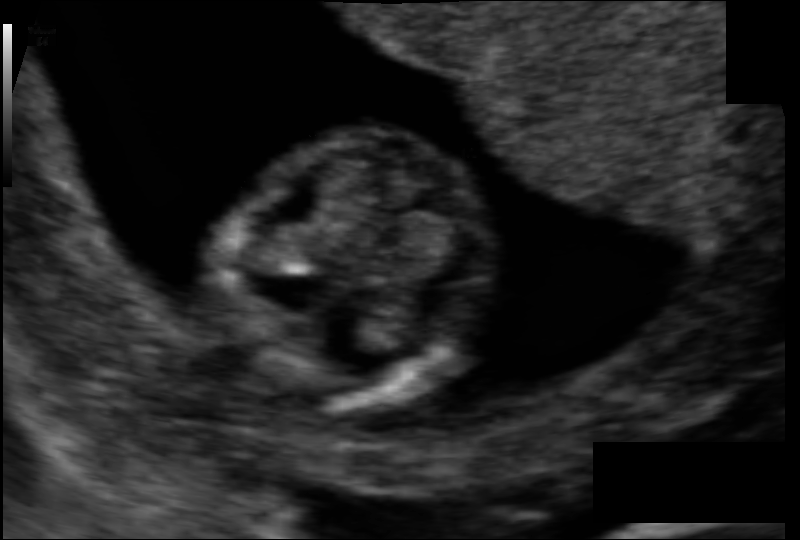
Estimate the fetal head circumference from this 2D ultrasound.

Head circumference: 69.6 mm (image width 61.7 mm).